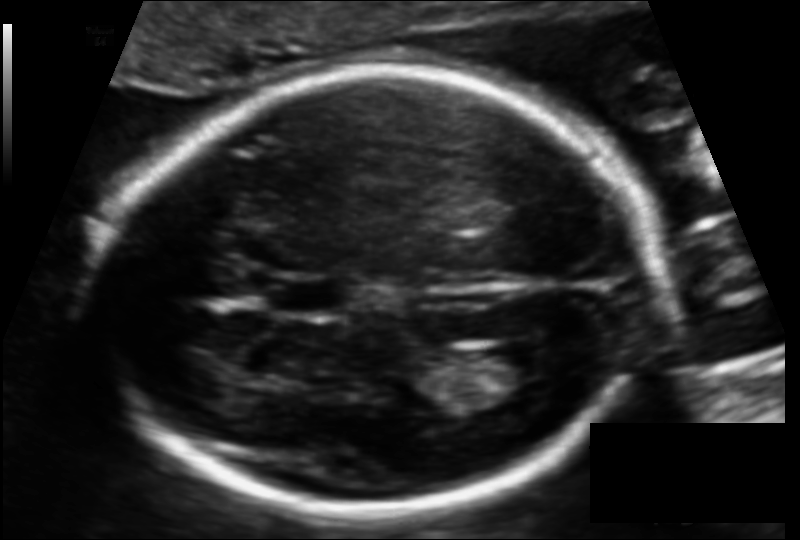
Fetal head ultrasound. Image width: 89.8 mm. Locate the lateral ventricle.

Lateral ventricle: [477,331,560,394]